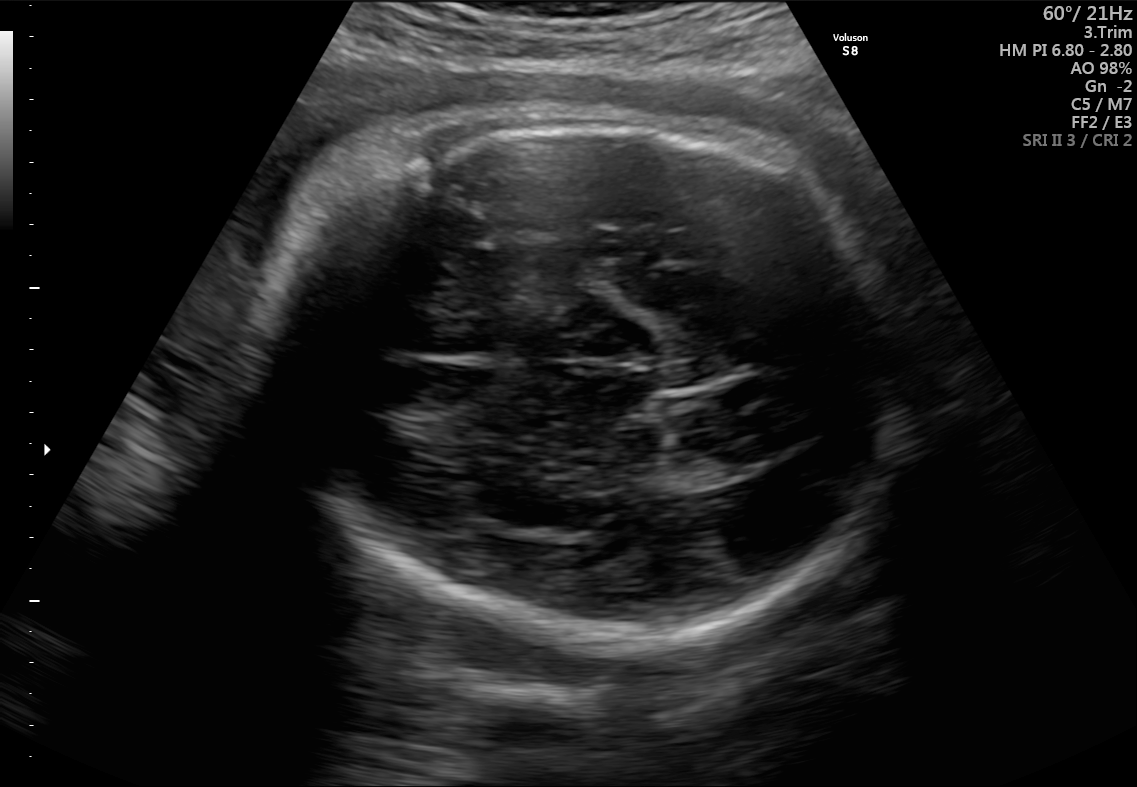
Fetal brain, trans-thalamic plane. Give [x1,y1,x2,y2] bounding boxes for each visible structure among: fetal head, CSP, LV.

Head: [280,111,909,650]
Lateral ventricle: [706,430,779,486]